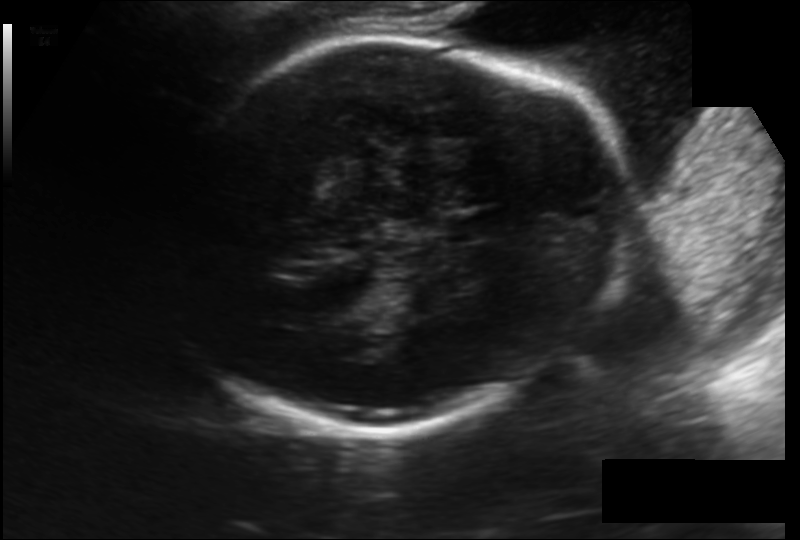
Measure the fetal head circumference shown in this ultrasound image. Image width: 139.5 mm.

Head circumference: 244.8 mm.